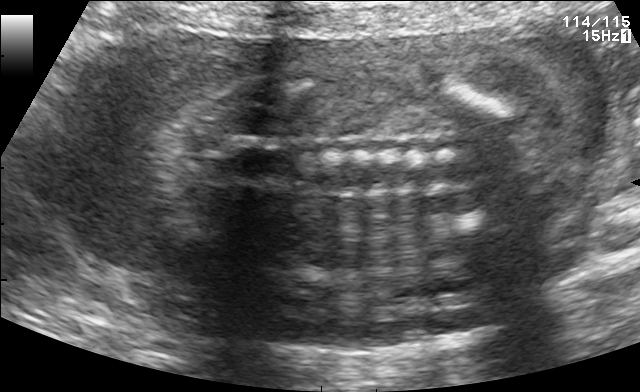
Identify the standard plane in this ultrasound image: fetal abdomen, fetal brain, fetal femur, fetal thorax, maternal cervix, or other. If it's fetal brain and one of the three standard brain planes (trans-thalamic, trans-cerebellum, trans-ventricular), name which.

Other